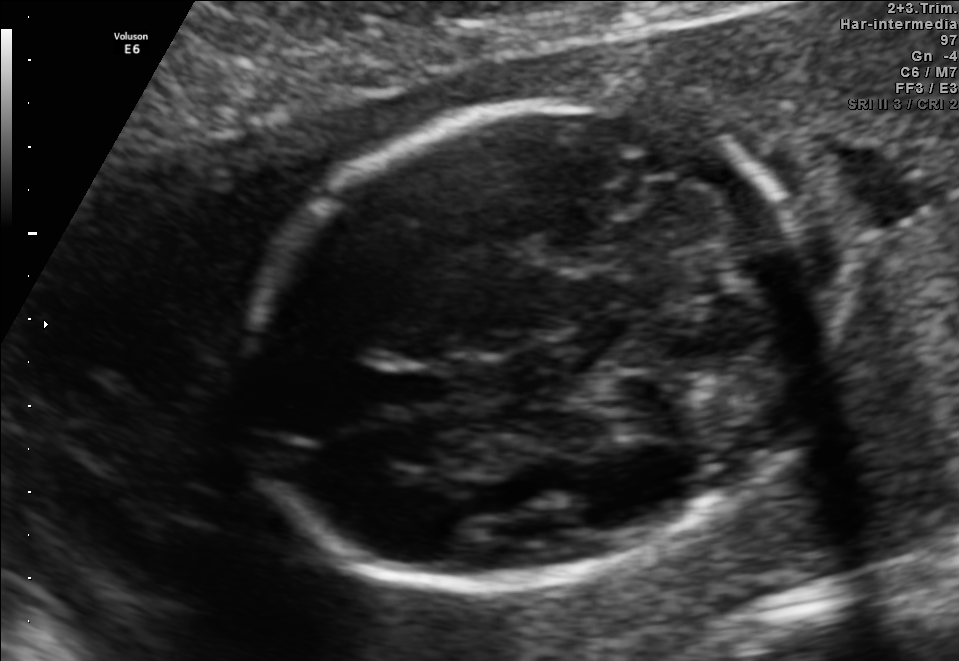
Fetal brain, trans-cerebellum plane. Locate the fetal head and, if visible, the cavum septum pellucidum (CSP) and lateral ventricle (LV). Give bounding boxes as [x1,y1,x2,y2].

Head: [247,102,826,581]